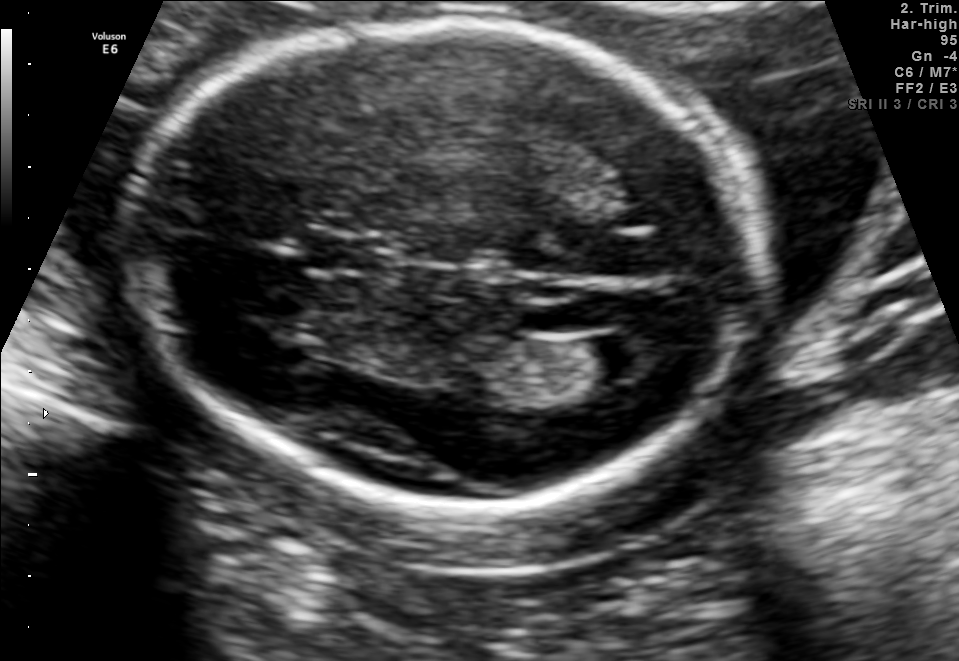
Fetal brain, trans-ventricular plane. Where is the fetal head?

Head bounding box: [114,6,785,521]